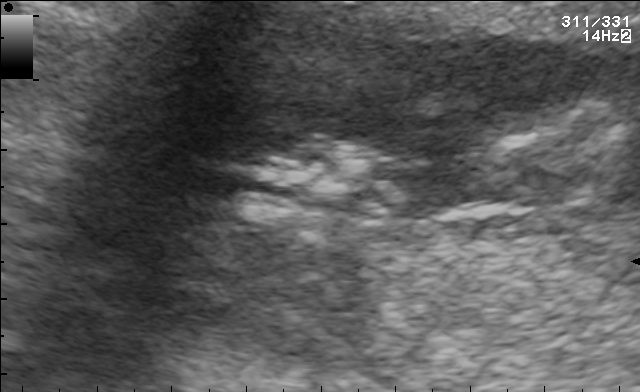
Identify the standard plane in this ultrasound image: fetal abdomen, fetal brain, fetal femur, fetal thorax, maternal cervix, or other. If it's fetal brain and one of the three standard brain planes (trans-thalamic, trans-cerebellum, trans-ventricular), name which.

Other